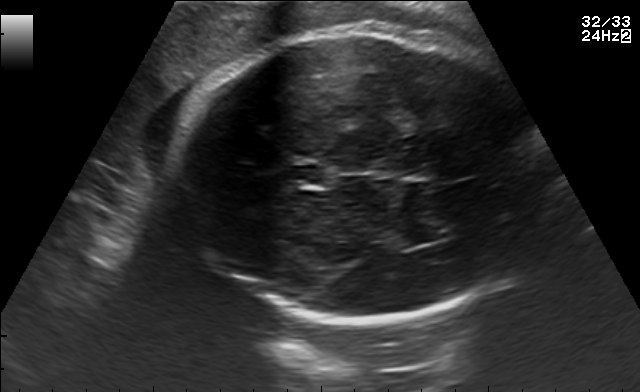
Fetal brain, trans-thalamic plane. Locate the lateral ventricle.

Lateral ventricle: [391,220,452,252]